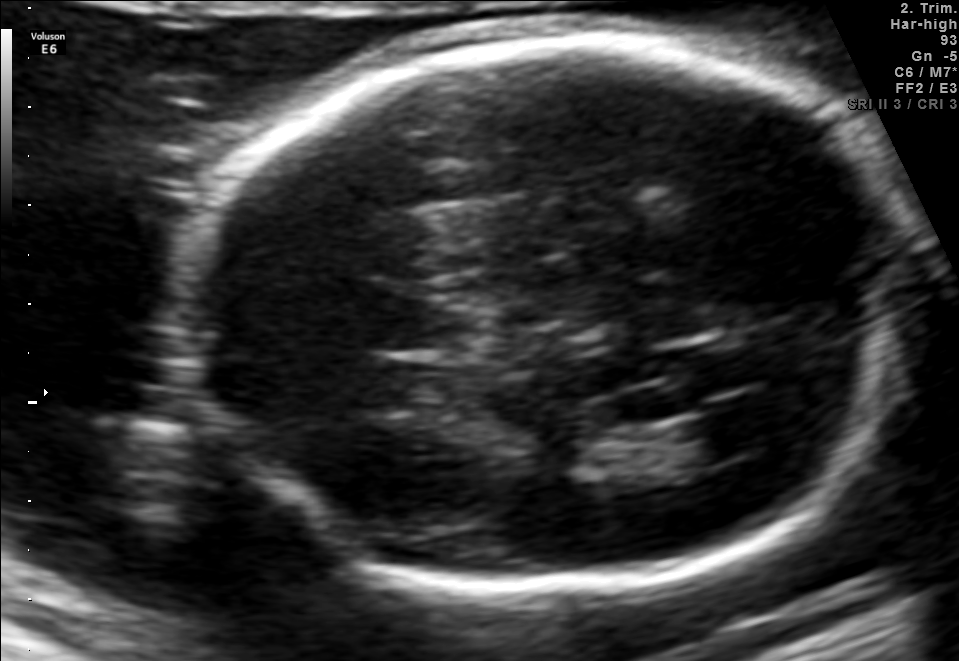
In this fetal brain, trans-ventricular plane, give the bounding box of the lateral ventricle.

[670,390,788,476]